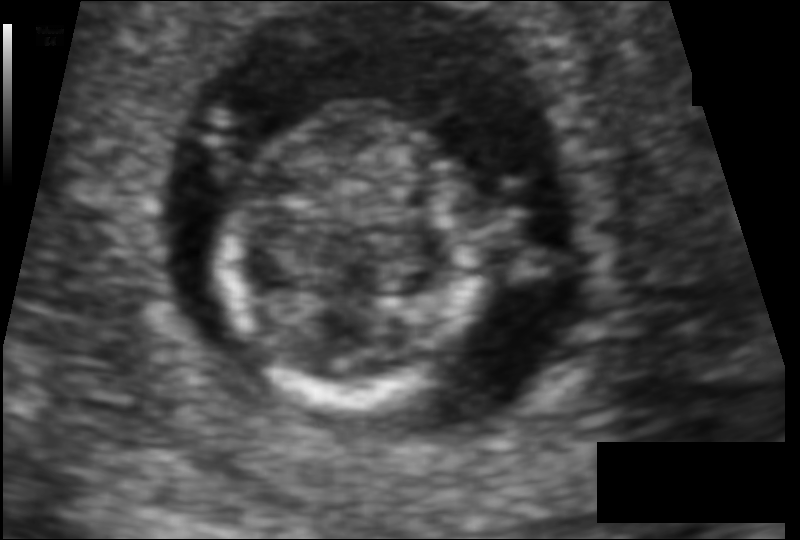
Estimate the fetal head circumference from this 2D ultrasound. Image width: 63.9 mm.

Head circumference: 72.9 mm.